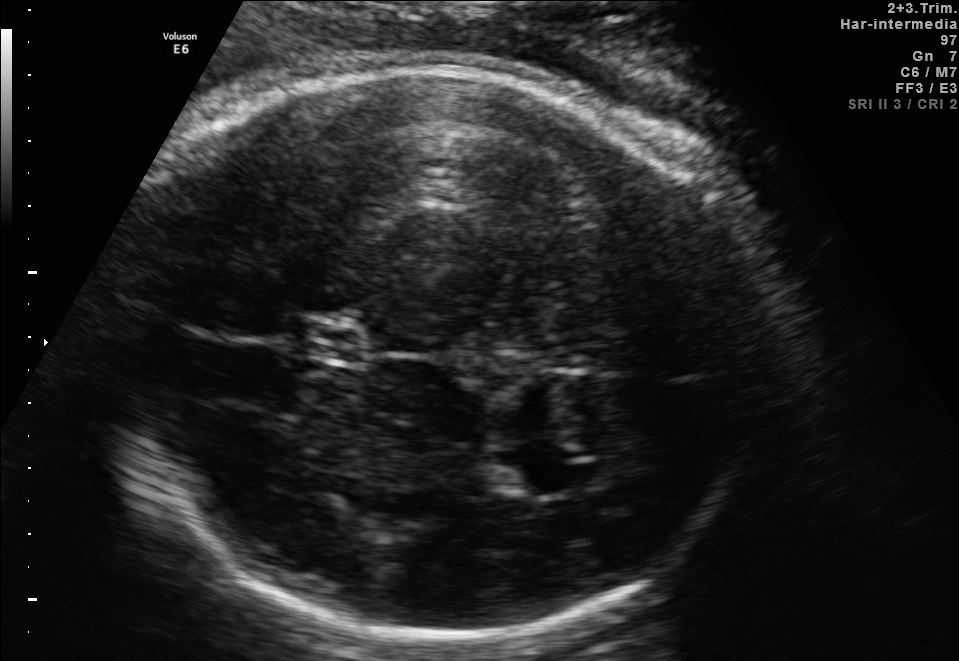
Fetal brain, trans-thalamic plane. Give [x1,y1,x2,y2] bounding boxes for each visible structure among: fetal head, CSP, LV.

Head: [96,67,769,634]
CSP: [290,317,364,363]
Lateral ventricle: [490,445,568,502]